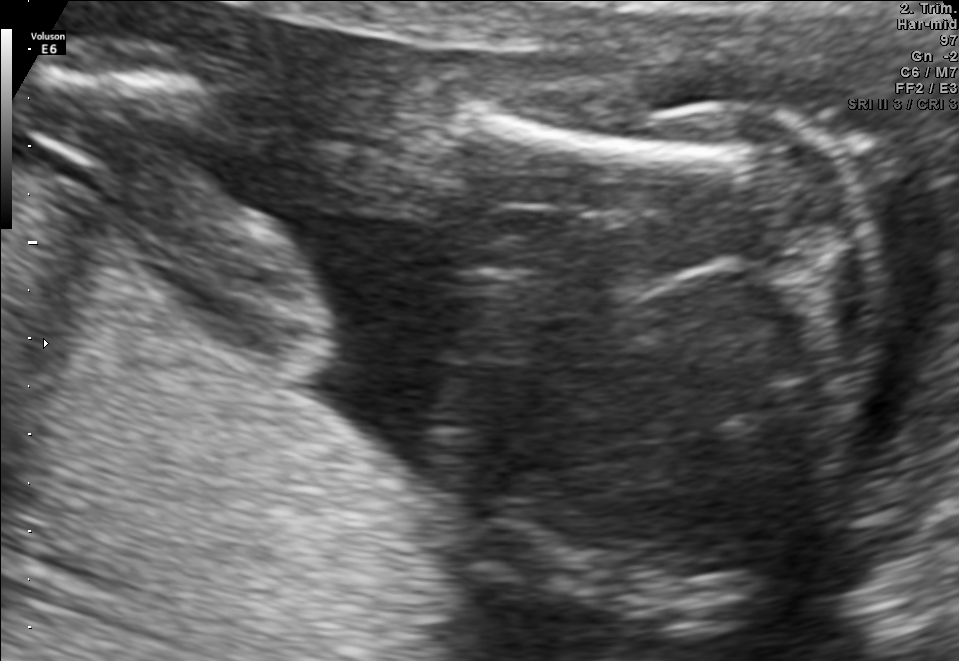
Which standard ultrasound plane is shown: fetal abdomen, fetal brain, fetal femur, fetal thorax, maternal cervix, or other? If it's fetal brain and one of the three standard brain planes (trans-thalamic, trans-cerebellum, trans-ventricular), name which.

Other